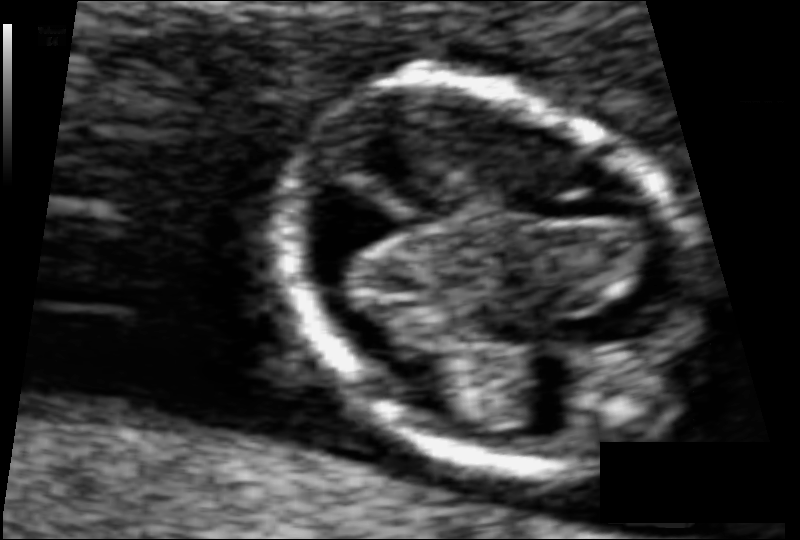
Fetal head ultrasound. Image width: 46.0 mm. Locate the fetal head.

Head: [276,82,697,457]